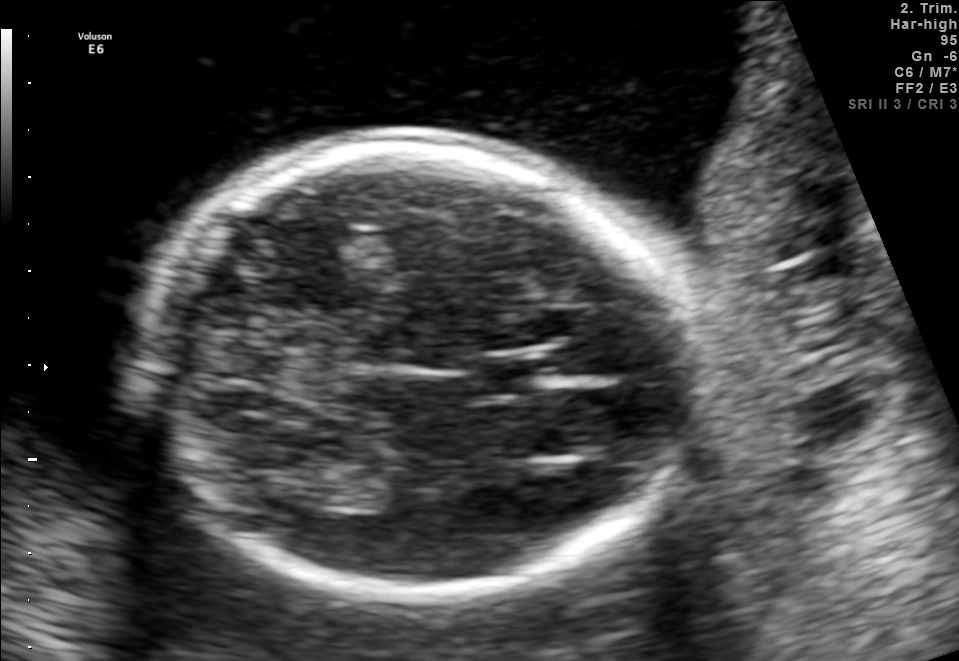
Fetal brain, trans-thalamic plane. Locate the fetal head.

Head: [136,137,699,596]